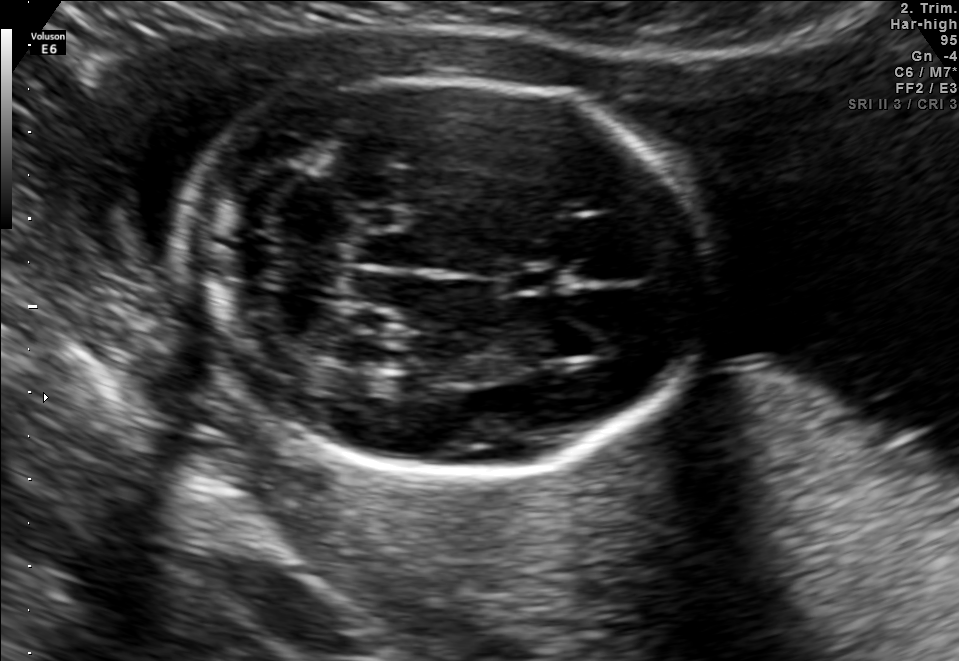
Fetal brain, trans-cerebellum plane. Where is the fetal head?

Head bounding box: [183,78,714,479]